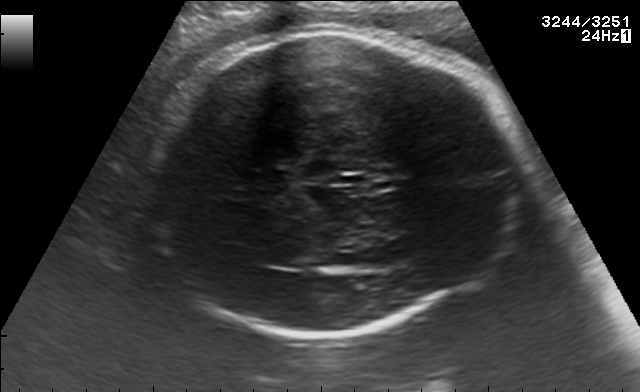
In this fetal brain, trans-thalamic plane, give bounding boxes for the head outline, cavum septum pellucidum (CSP), and lateral ventricle (LV), where visible.

Head: [143,34,514,334]